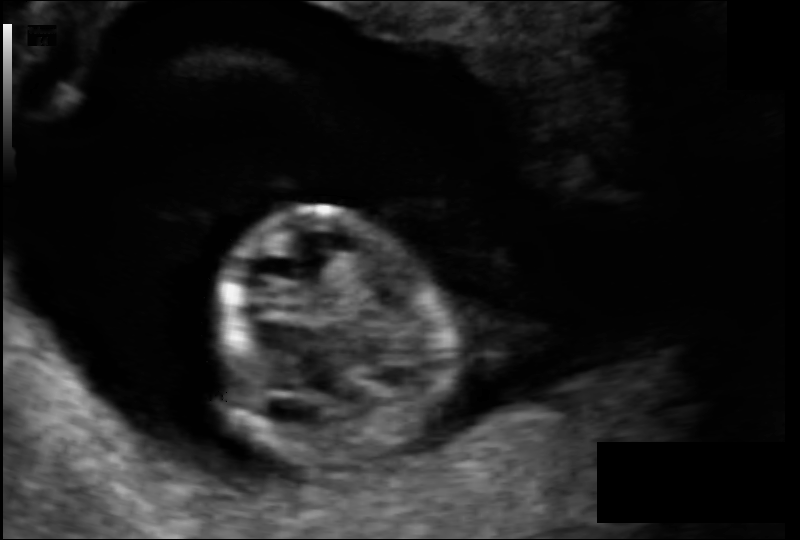
In this fetal head ultrasound, give the bounding box of the fetal head. Image width: 78.9 mm.

[213,208,450,465]